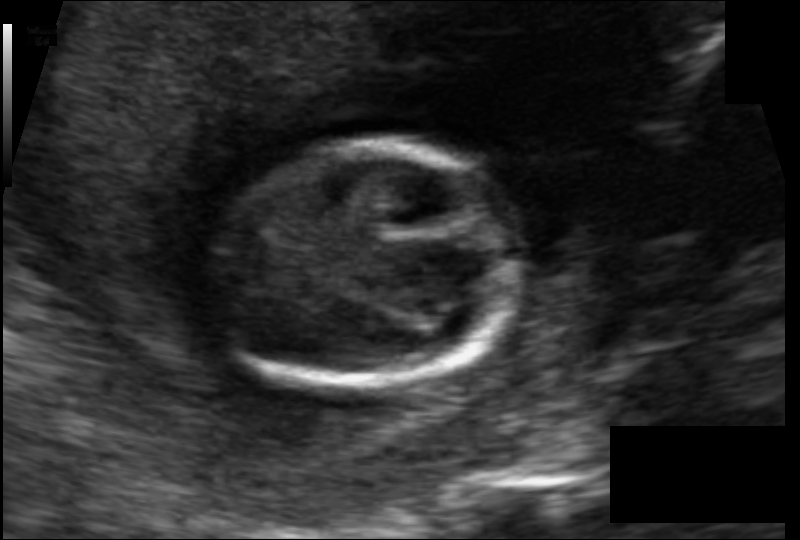
What is the fetal head circumference? Image width is 70.6 mm.

80.3 mm